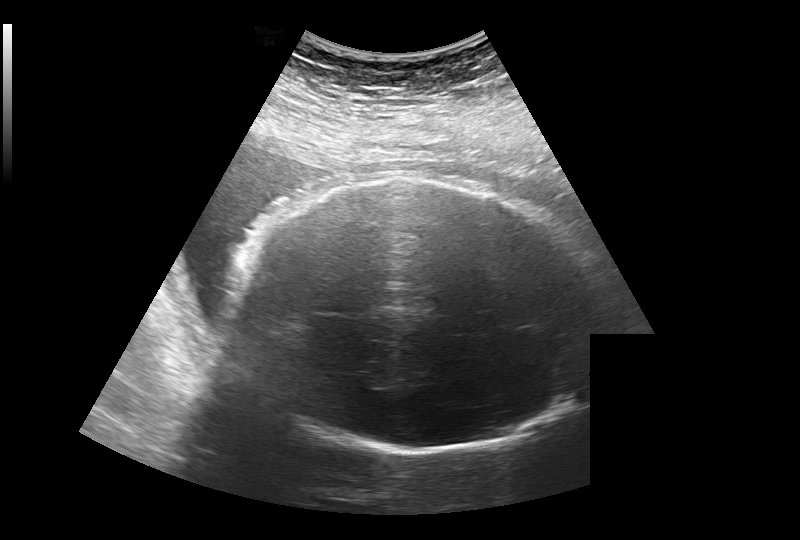
Fetal head ultrasound. Image width: 246.2 mm. Locate the fetal head.

Head: [225,179,606,453]